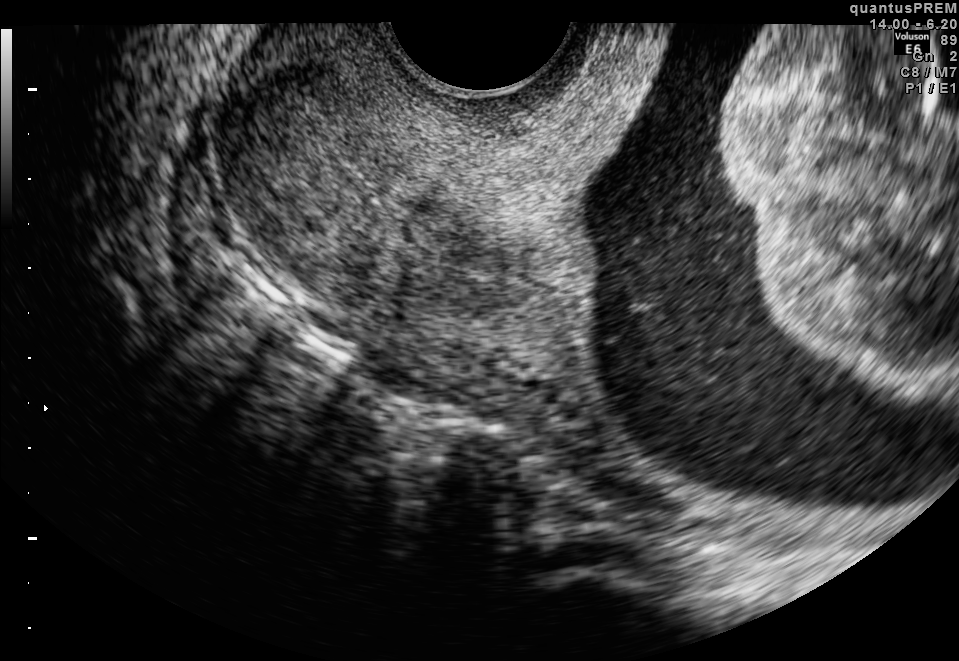
Classify this ultrasound image as one of these — fetal abdomen, fetal brain, fetal femur, fetal thorax, maternal cervix, or other. If it's fetal brain and one of the three standard brain planes (trans-thalamic, trans-cerebellum, trans-ventricular), name which.

Maternal cervix